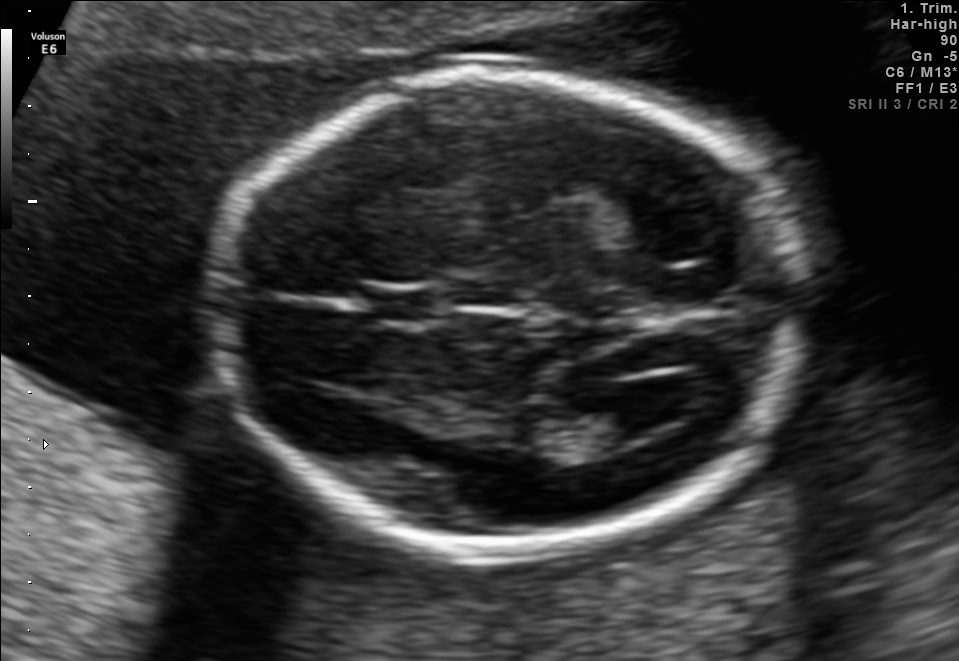
In this fetal brain, trans-ventricular plane, give the bounding box of the fetal head.

[197,57,828,566]